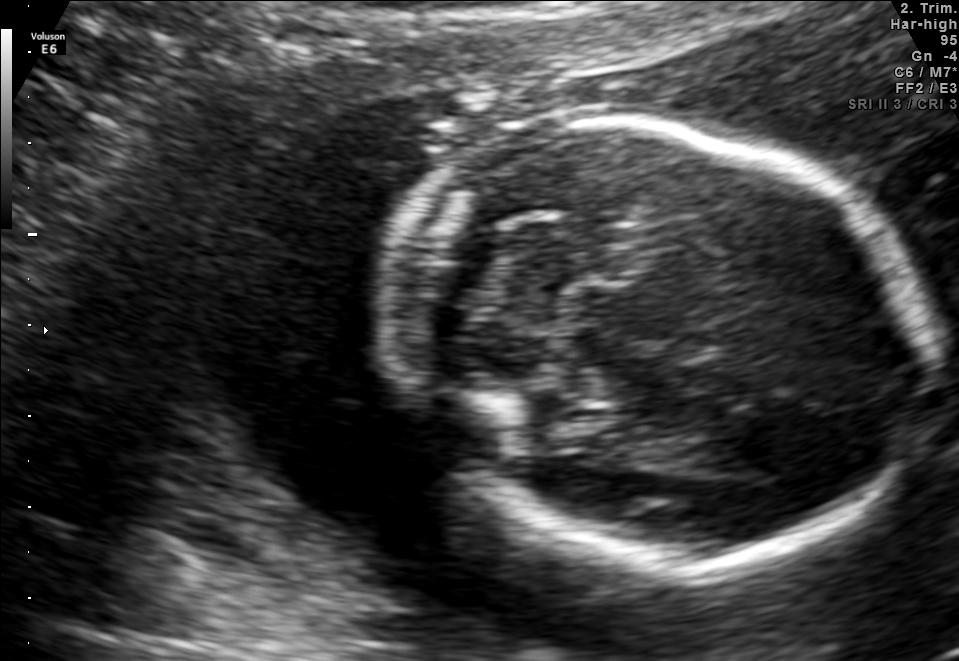
Fetal brain, trans-cerebellum plane. Locate the fetal head and, if visible, the cavum septum pellucidum (CSP) and lateral ventricle (LV). Give bounding boxes as [x1,y1,x2,y2].

Head: [387,124,928,559]